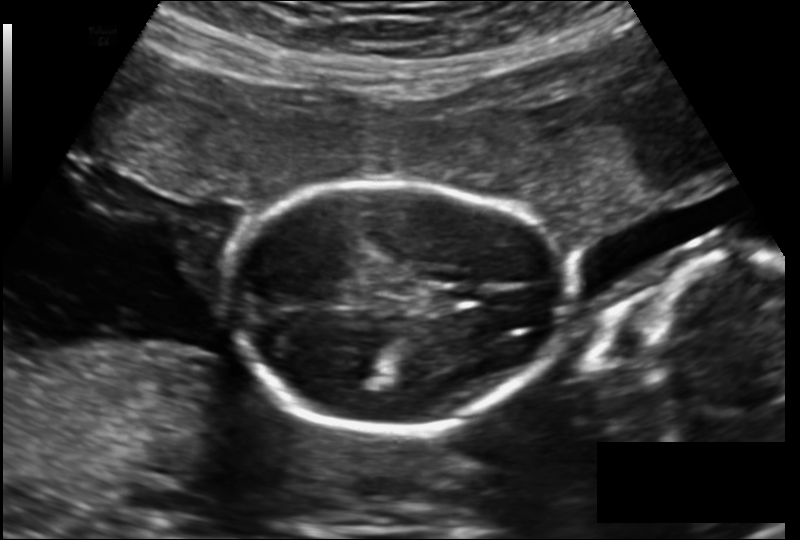
In this fetal head ultrasound, give bounding boxes for the head outline, cavum septum pellucidum (CSP), and lateral ventricle (LV), where visible. Image width: 125.7 mm.

Head: [229,182,567,430]